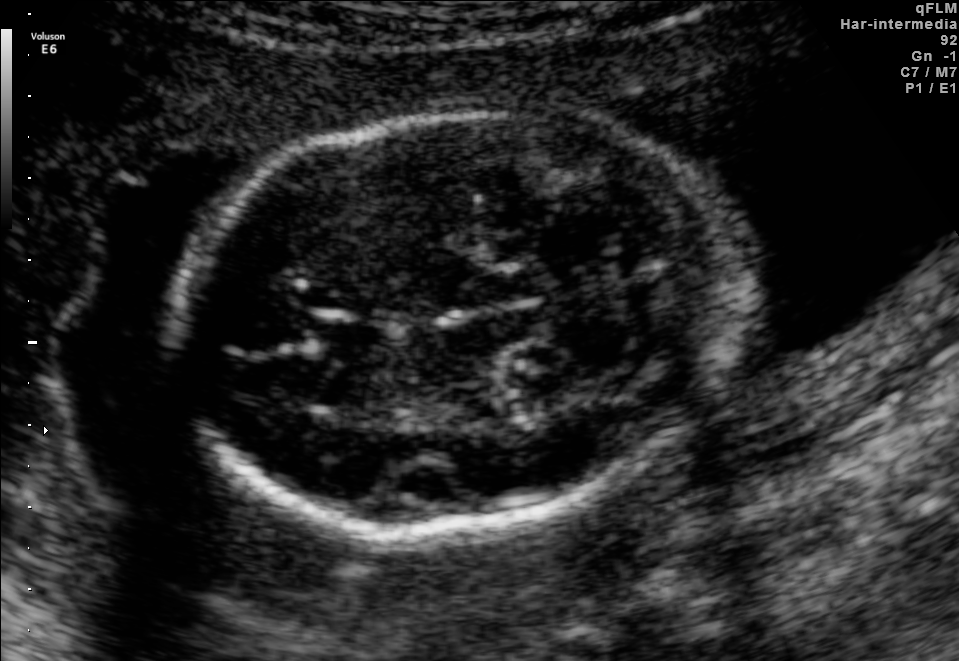
Classify this ultrasound image as one of these — fetal abdomen, fetal brain, fetal femur, fetal thorax, maternal cervix, or other. If it's fetal brain and one of the three standard brain planes (trans-thalamic, trans-cerebellum, trans-ventricular), name which.

Fetal brain (trans-cerebellum plane)